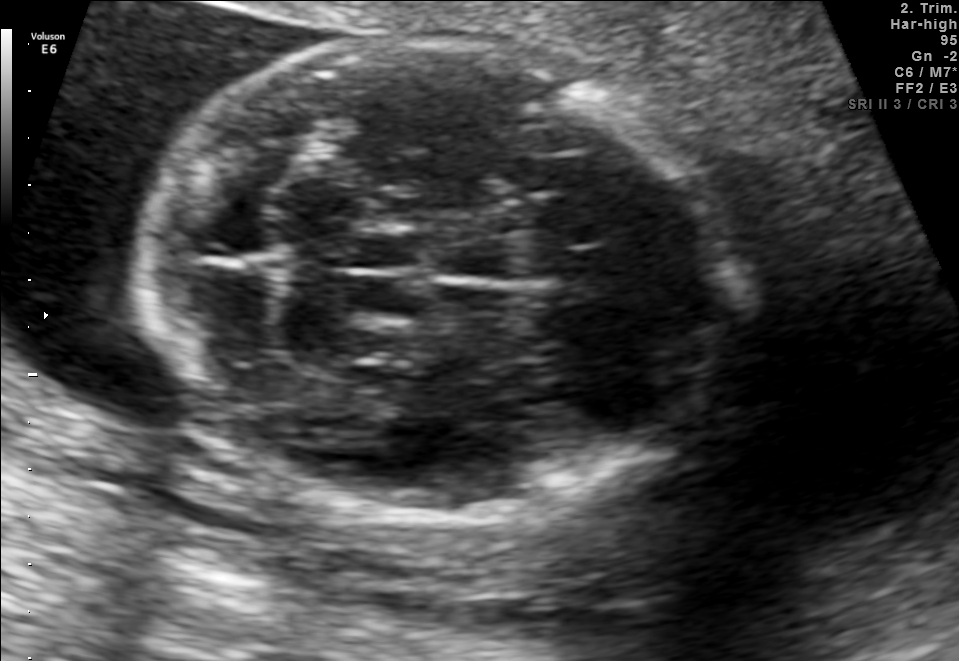
In this fetal brain, trans-cerebellum plane, give the bounding box of the fetal head.

[143,38,726,525]